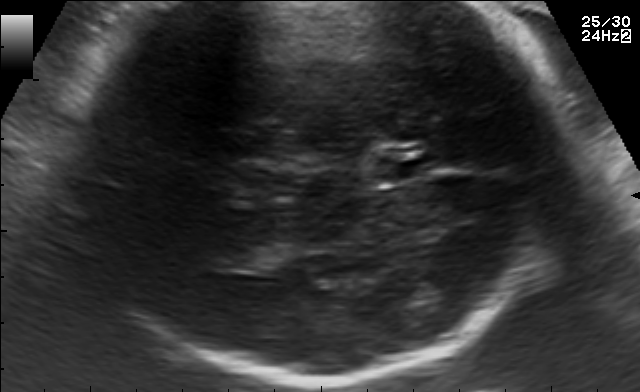
Identify the standard plane in this ultrasound image: fetal abdomen, fetal brain, fetal femur, fetal thorax, maternal cervix, or other. If it's fetal brain and one of the three standard brain planes (trans-thalamic, trans-cerebellum, trans-ventricular), name which.

Fetal brain (trans-thalamic plane)